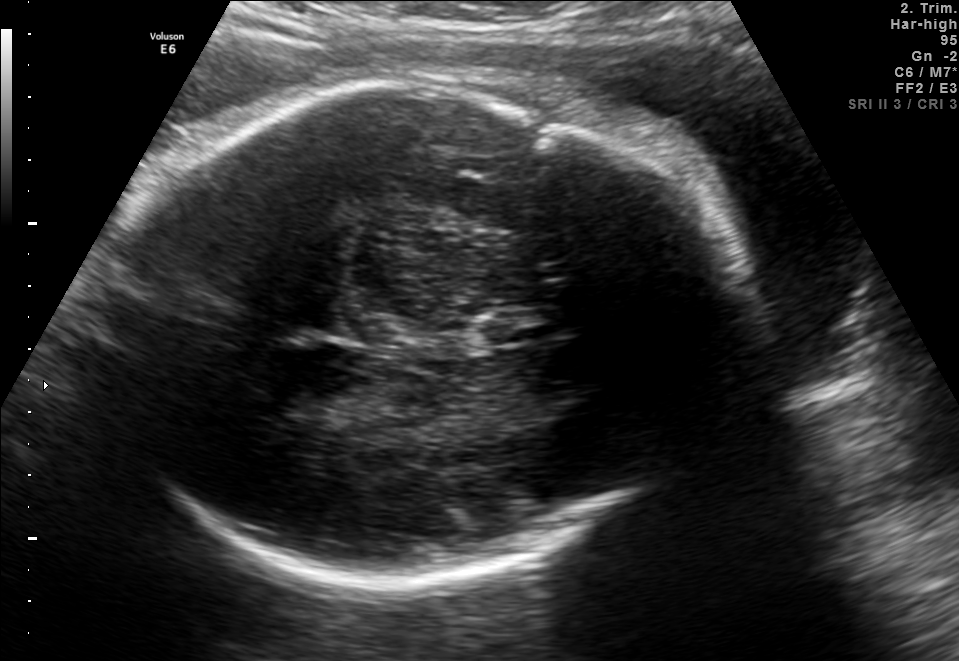
Fetal brain, trans-thalamic plane. Locate the fetal head.

Head: [82,83,739,580]